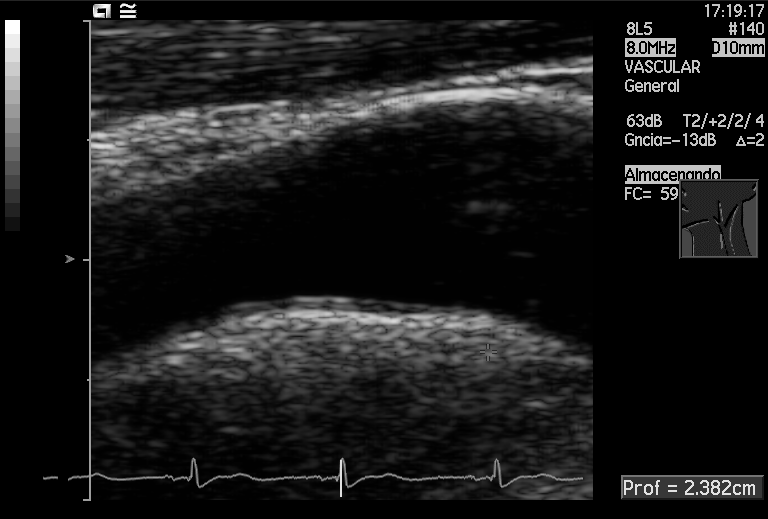
Identify the standard plane in this ultrasound image: fetal abdomen, fetal brain, fetal femur, fetal thorax, maternal cervix, or other. If it's fetal brain and one of the three standard brain planes (trans-thalamic, trans-cerebellum, trans-ventricular), name which.

Other